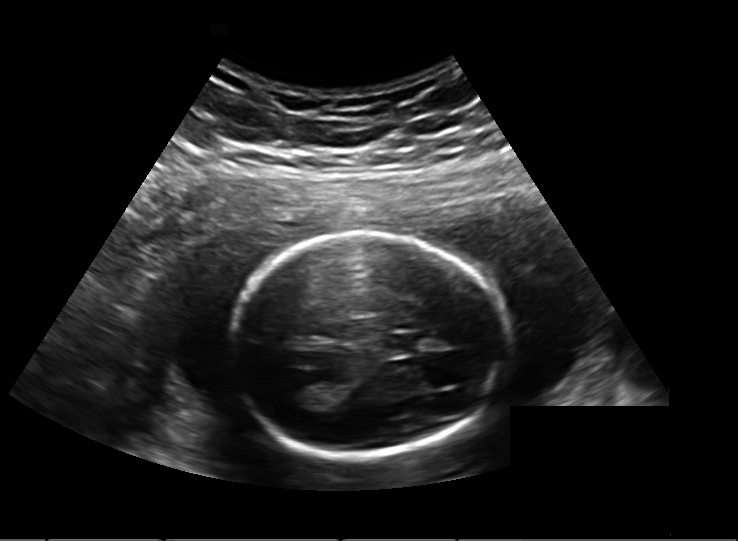
Fetal head ultrasound. Image width: 149.5 mm. Locate the fetal head and, if visible, the cavum septum pellucidum (CSP) and lateral ventricle (LV). Give bounding boxes as [x1,y1,x2,y2].

Head: [232,232,503,456]
CSP: [385,332,418,355]
Lateral ventricle: [282,377,319,409]